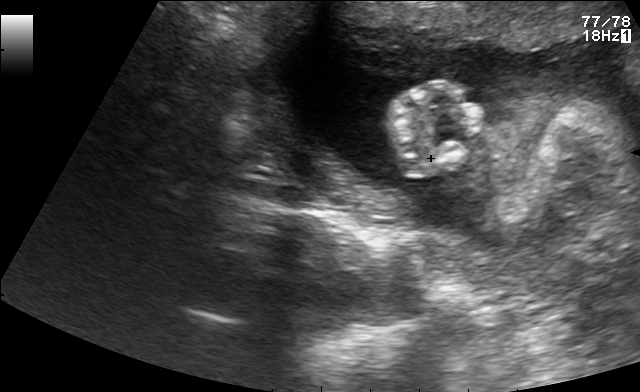
Identify the standard plane in this ultrasound image: fetal abdomen, fetal brain, fetal femur, fetal thorax, maternal cervix, or other. If it's fetal brain and one of the three standard brain planes (trans-thalamic, trans-cerebellum, trans-ventricular), name which.

Other